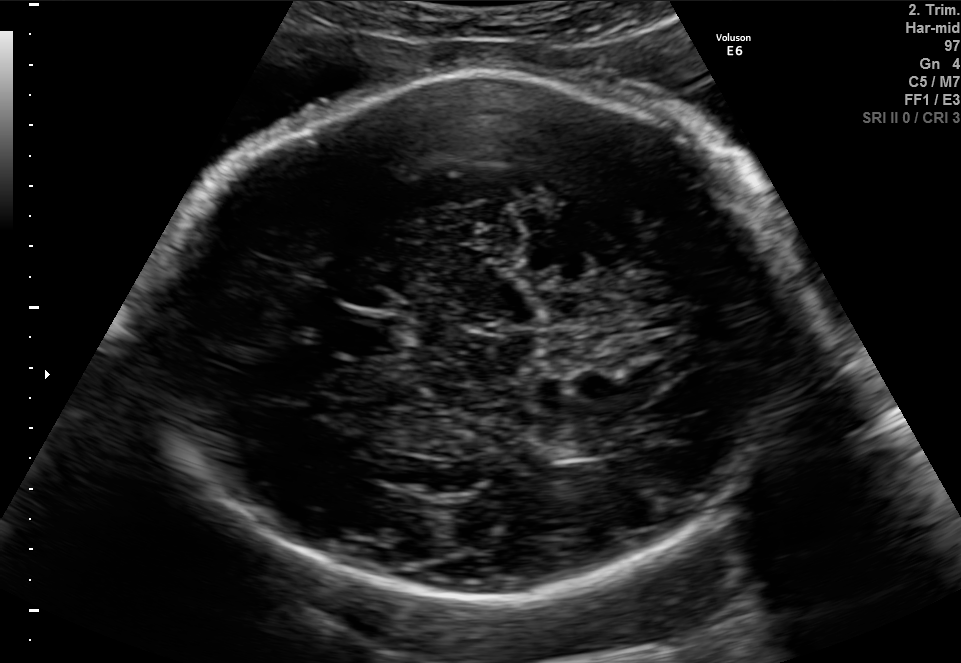
In this fetal brain, trans-thalamic plane, give the bounding box of the cavum septum pellucidum.

[341,314,397,355]